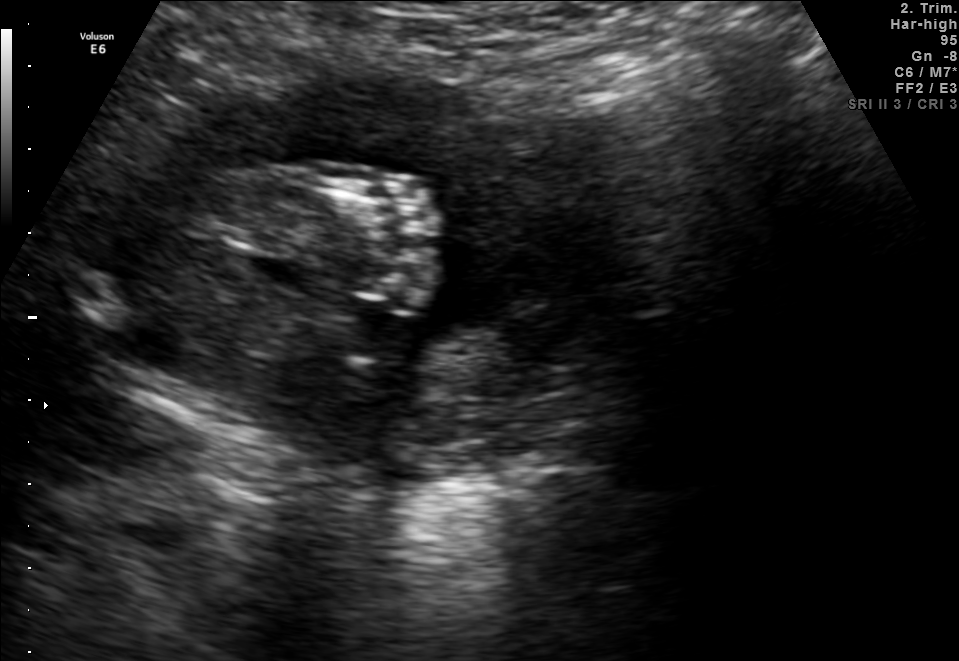
Classify this ultrasound image as one of these — fetal abdomen, fetal brain, fetal femur, fetal thorax, maternal cervix, or other. If it's fetal brain and one of the three standard brain planes (trans-thalamic, trans-cerebellum, trans-ventricular), name which.

Other